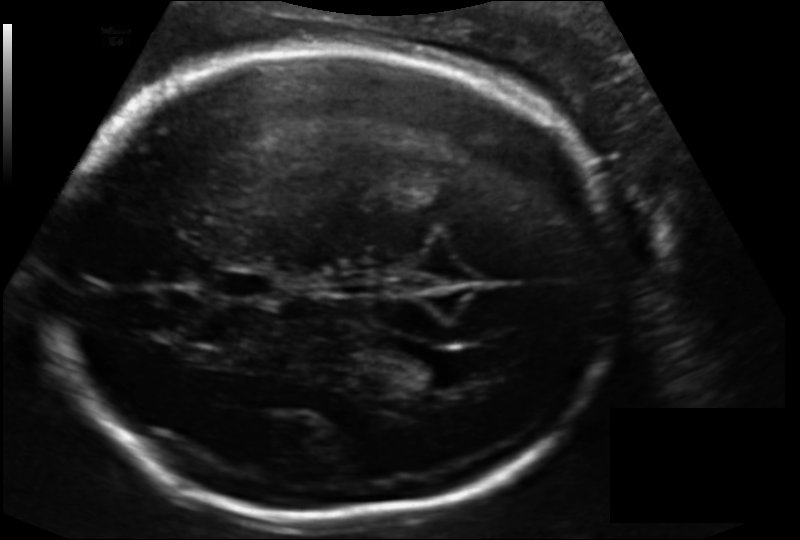
Fetal head ultrasound. Image width: 124.7 mm. Give [x1,y1,x2,y2] bounding boxes for each visible structure among: fetal head, CSP, LV.

Head: [43,45,614,518]
CSP: [209,264,278,303]
Lateral ventricle: [398,348,474,394]